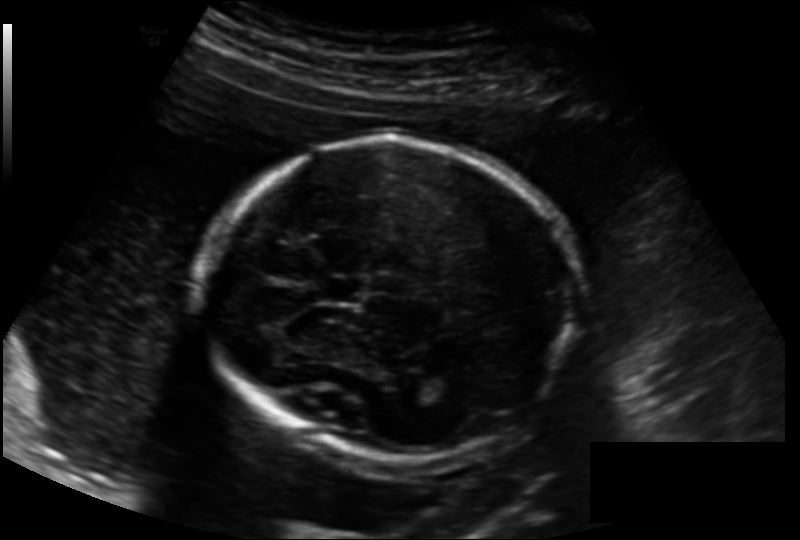
Fetal head ultrasound. Image width: 126.5 mm. Where is the cavum septum pellucidum?

CSP bounding box: [319,279,363,301]